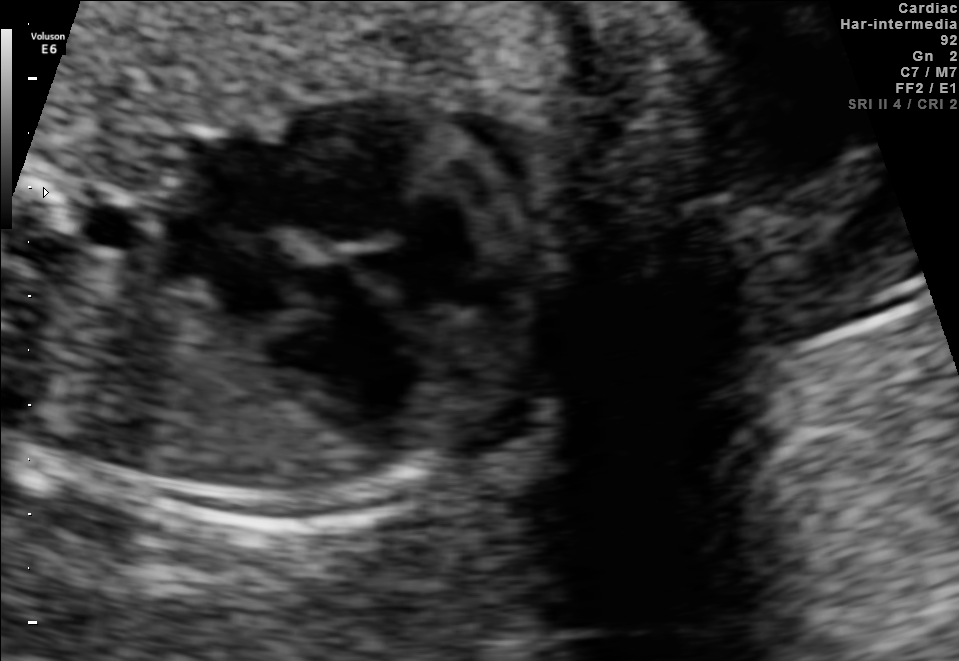
Classify this ultrasound image as one of these — fetal abdomen, fetal brain, fetal femur, fetal thorax, maternal cervix, or other. If it's fetal brain and one of the three standard brain planes (trans-thalamic, trans-cerebellum, trans-ventricular), name which.

Fetal thorax